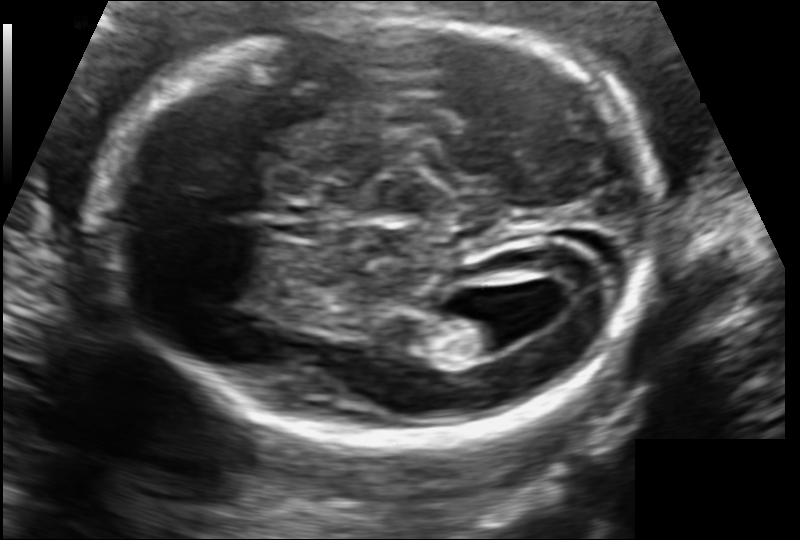
In this fetal head ultrasound, give the bounding box of the lateral ventricle. Image width: 87.0 mm.

[434,295,533,369]